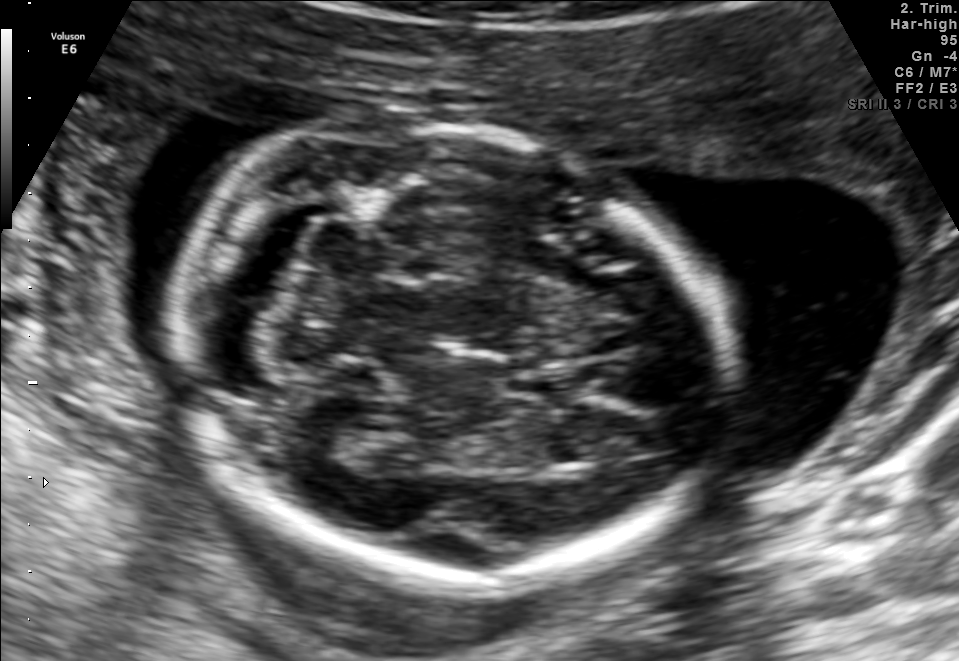
Fetal brain, trans-cerebellum plane. Where is the fetal head?

Head bounding box: [173,121,732,584]